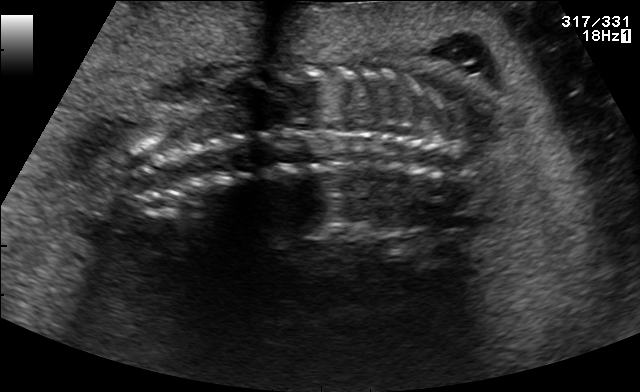
Classify this ultrasound image as one of these — fetal abdomen, fetal brain, fetal femur, fetal thorax, maternal cervix, or other. If it's fetal brain and one of the three standard brain planes (trans-thalamic, trans-cerebellum, trans-ventricular), name which.

Other